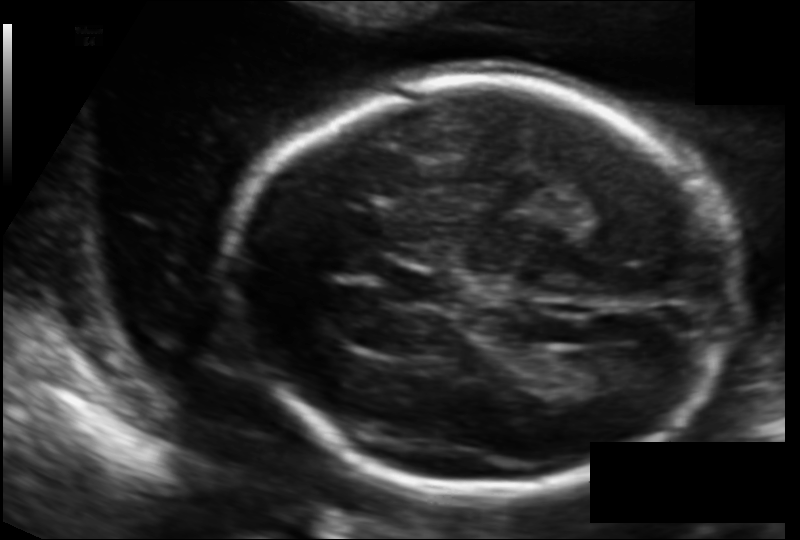
In this fetal head ultrasound, give bounding boxes for the head outline, cavum septum pellucidum (CSP), and lateral ventricle (LV), where visible. Image width: 100.4 mm.

Head: [225,78,737,494]
CSP: [383,260,463,316]
Lateral ventricle: [565,348,640,394]